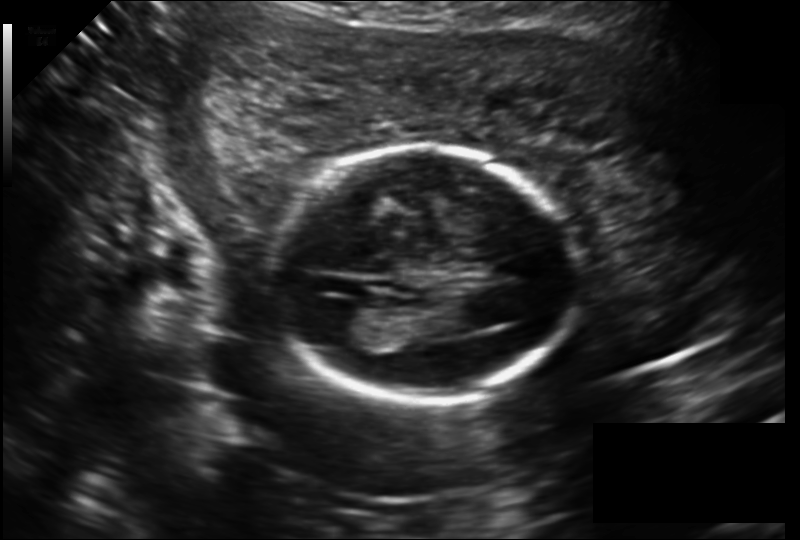
Estimate the fetal head circumference from this 2D ultrasound. Image width: 142.0 mm.

Head circumference: 161.8 mm.